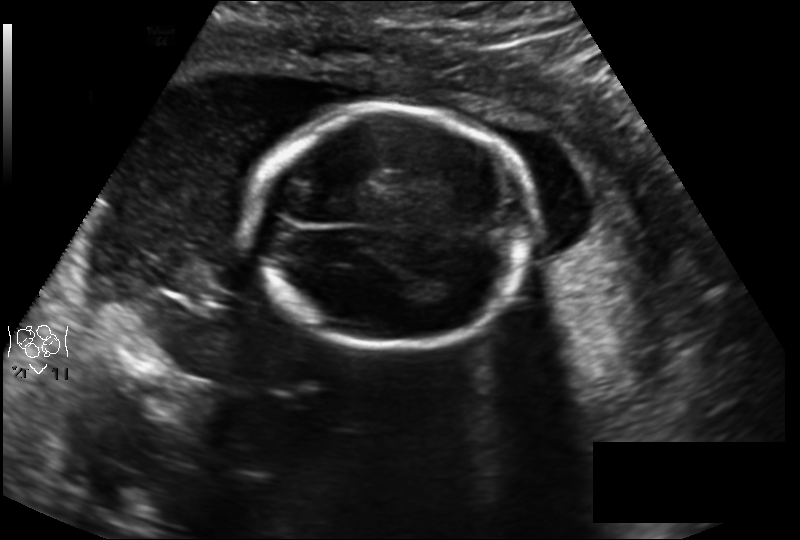
Fetal head ultrasound. Image width: 155.0 mm. Where is the fetal head?

Head bounding box: [253,105,532,350]